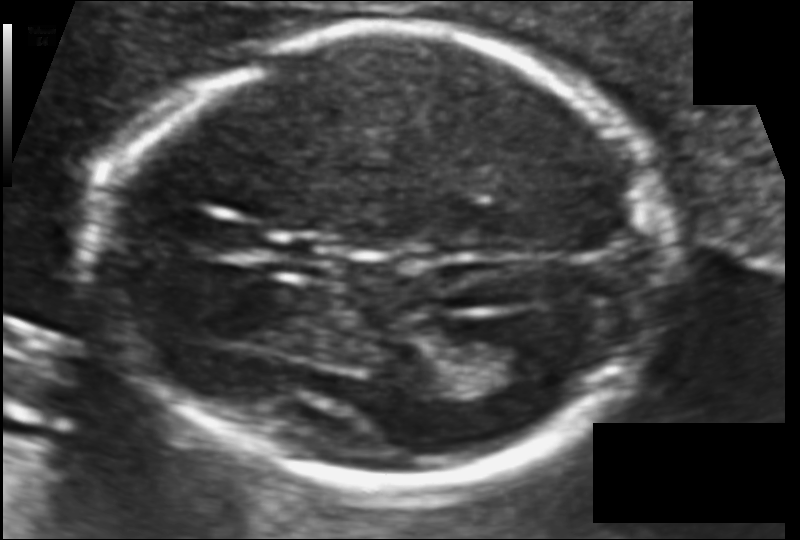
Estimate the fetal head circumference from this 2D ultrasound. Image width: 78.9 mm.

Head circumference: 167.4 mm.